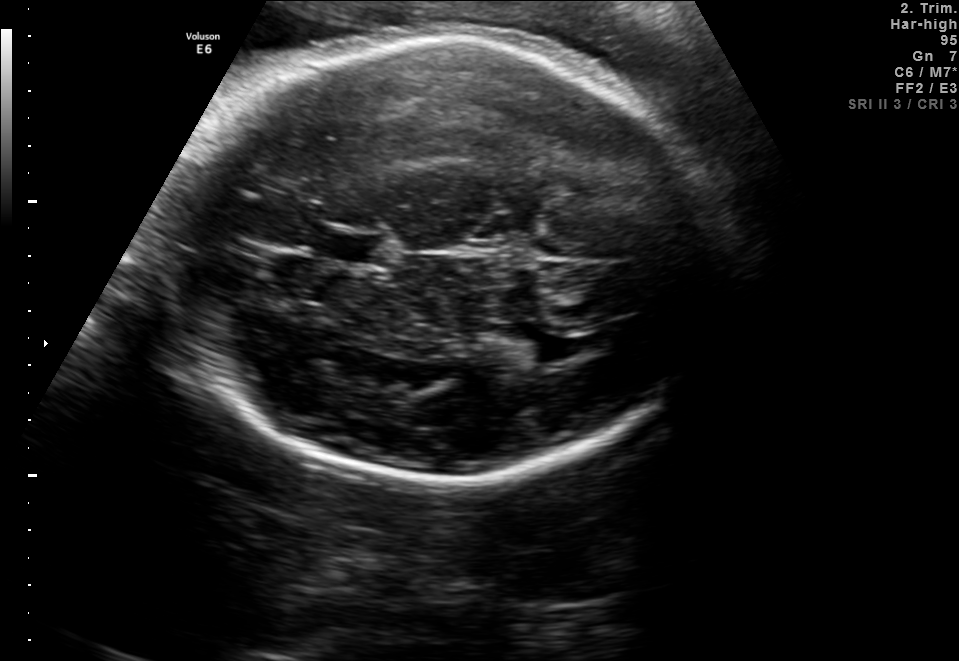
In this fetal brain, trans-thalamic plane, give the bounding box of the lateral ventricle.

[496,330,561,365]